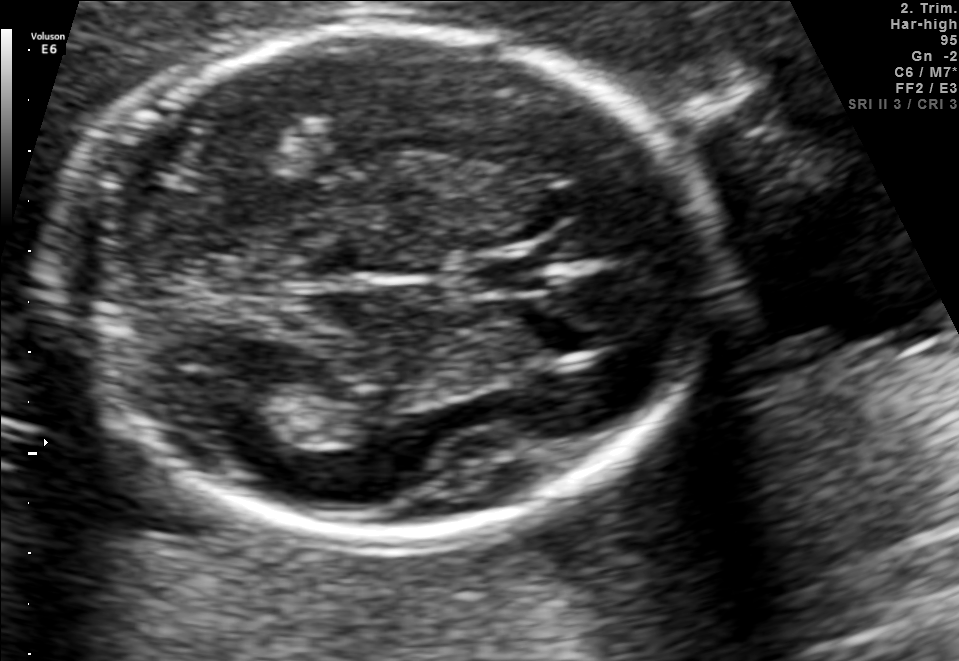
Fetal brain, trans-thalamic plane. Where is the lateral ventricle?

Lateral ventricle bounding box: [217,384,319,447]